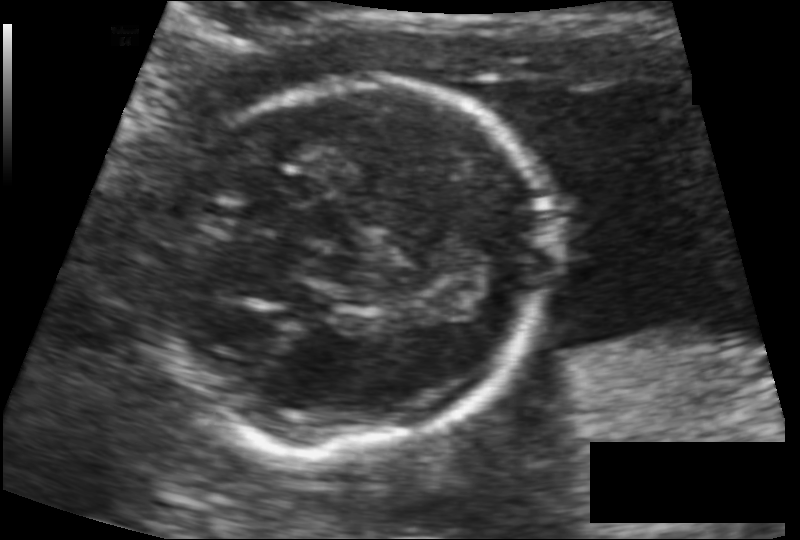
What is the fetal head circumference? Image width is 79.7 mm.

123.2 mm